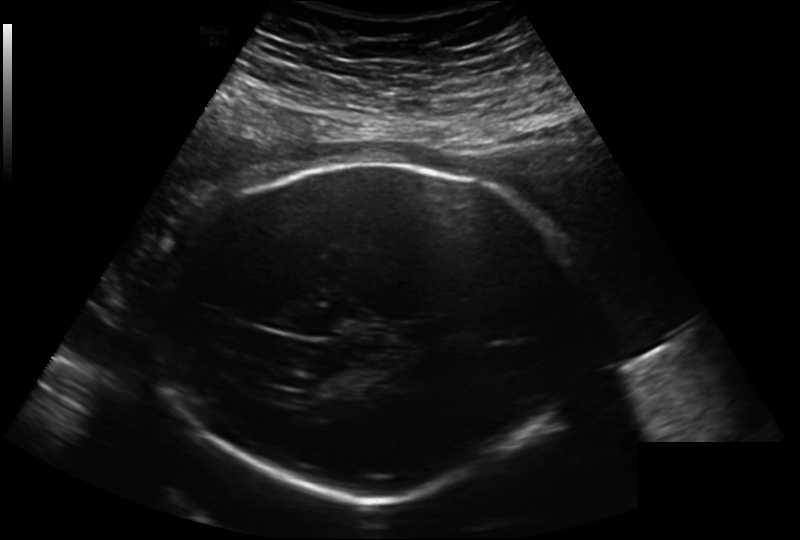
Measure the fetal head circumference shown in this ultrasound image. Image width: 192.6 mm.

Head circumference: 298.8 mm.